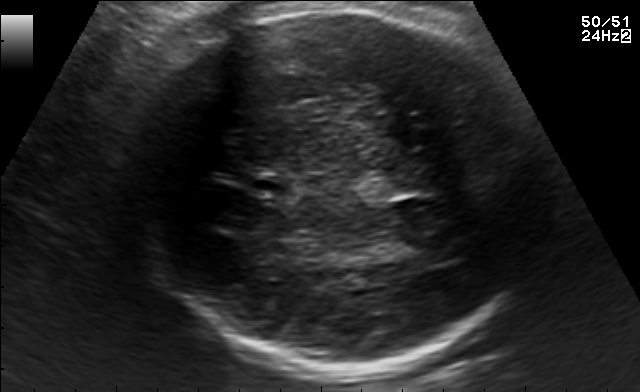
Fetal brain, trans-thalamic plane. Locate the fetal head.

Head: [132,8,537,372]